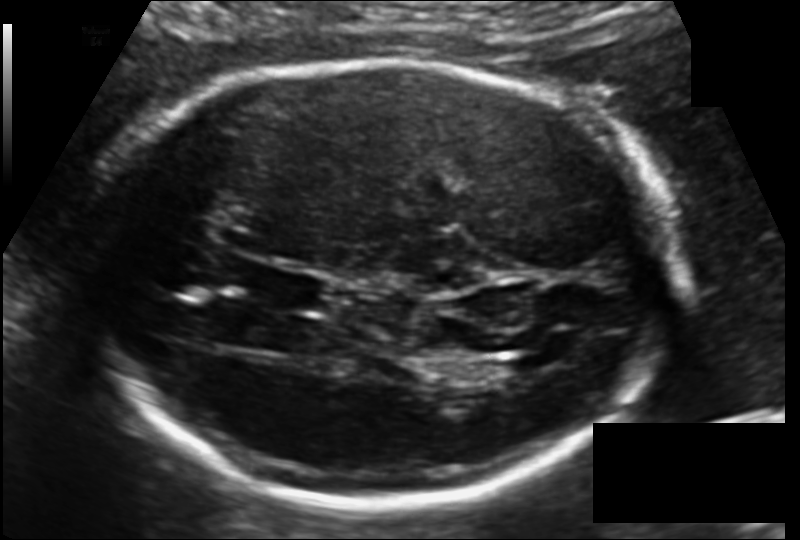
Estimate the fetal head circumference from this 2D ultrasound. Image width: 107.8 mm.

Head circumference: 223.9 mm.